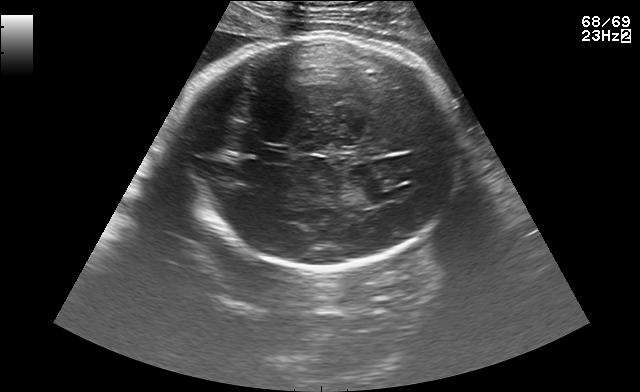
In this fetal brain, trans-thalamic plane, give the bounding box of the lateral ventricle.

[381,181,414,203]